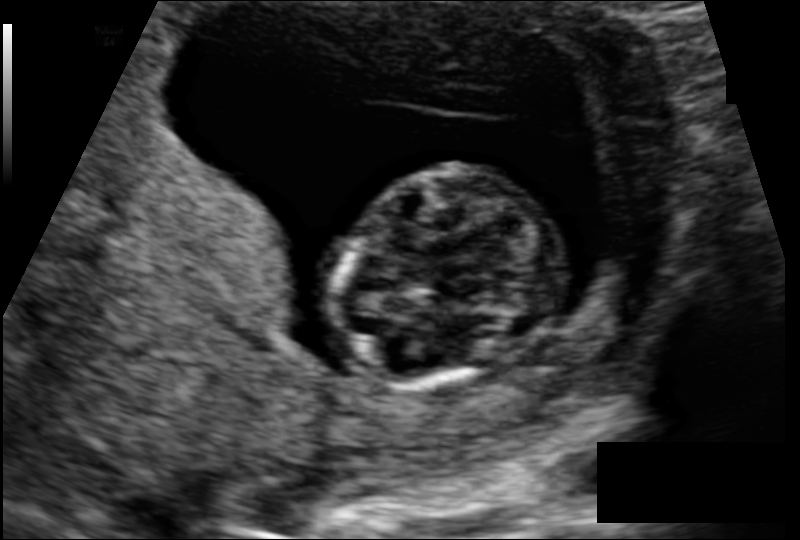
What is the fetal head circumference? Image width is 86.1 mm.

75.9 mm